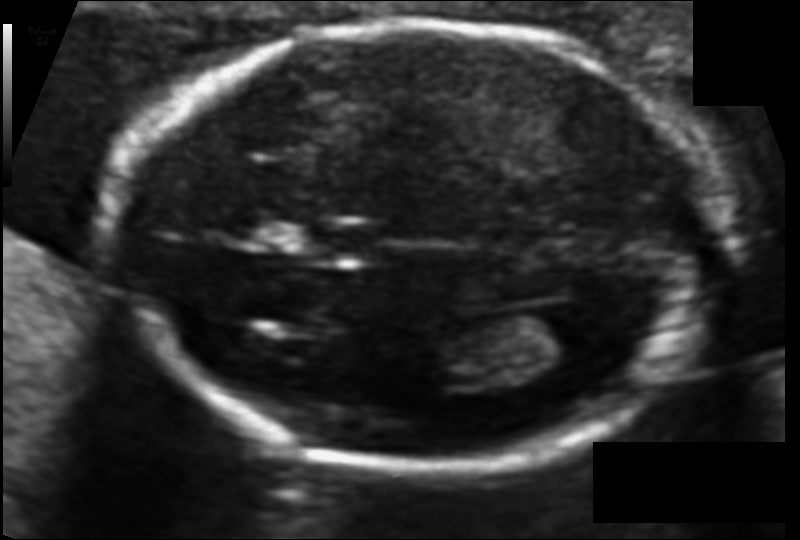
Fetal head ultrasound. Image width: 75.0 mm. Where is the cavum septum pellucidum?

CSP bounding box: [312,224,385,259]